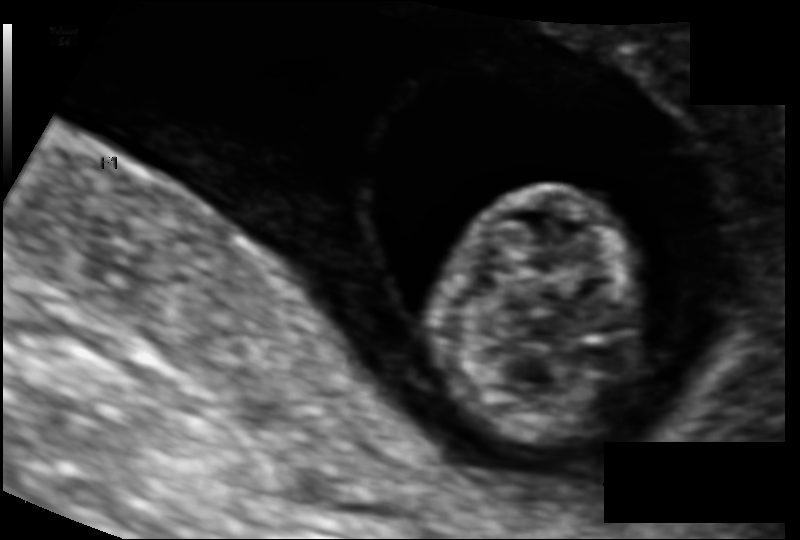
Fetal head ultrasound. Image width: 75.4 mm. Give [x1,y1,x2,y2] bounding boxes for each visible structure among: fetal head, CSP, LV.

Head: [435,185,643,444]